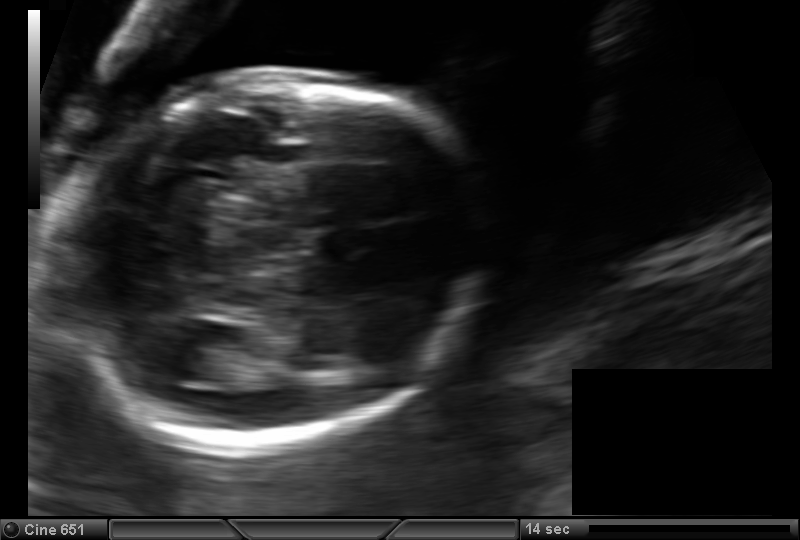
In this fetal head ultrasound, give bounding boxes for the head outline, cavum septum pellucidum (CSP), and lateral ventricle (LV), where visible. Image width: 106.1 mm.

Head: [56,82,482,450]